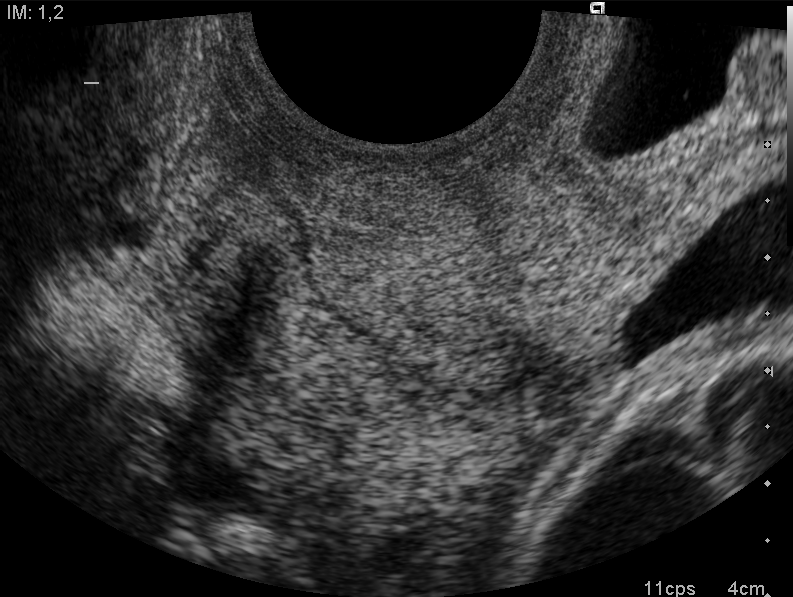
Which standard ultrasound plane is shown: fetal abdomen, fetal brain, fetal femur, fetal thorax, maternal cervix, or other? If it's fetal brain and one of the three standard brain planes (trans-thalamic, trans-cerebellum, trans-ventricular), name which.

Maternal cervix